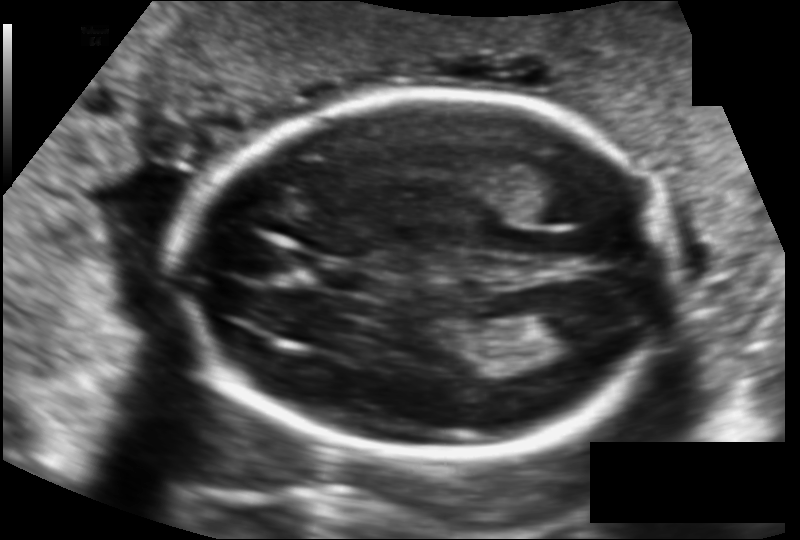
Fetal head ultrasound. Image width: 98.9 mm. Where is the lateral ventricle?

Lateral ventricle bounding box: [530,302,604,354]